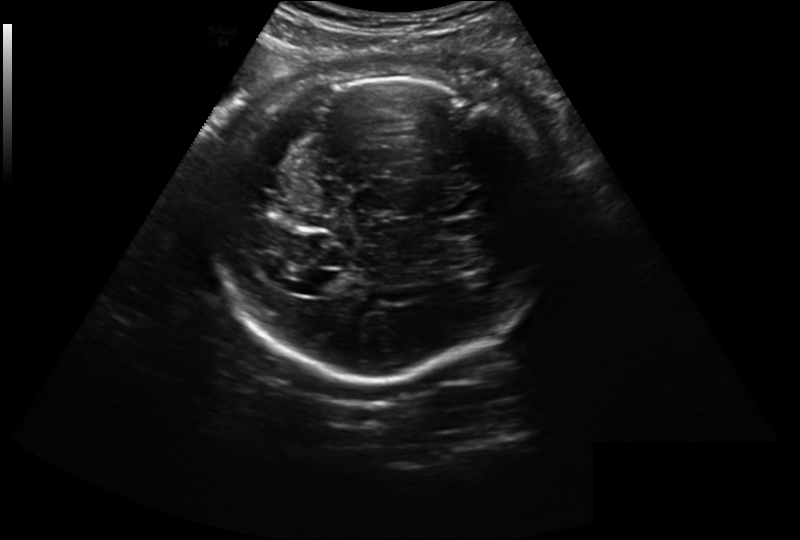
Estimate the fetal head circumference from this 2D ultrasound. Image width: 208.4 mm.

Head circumference: 278.1 mm.